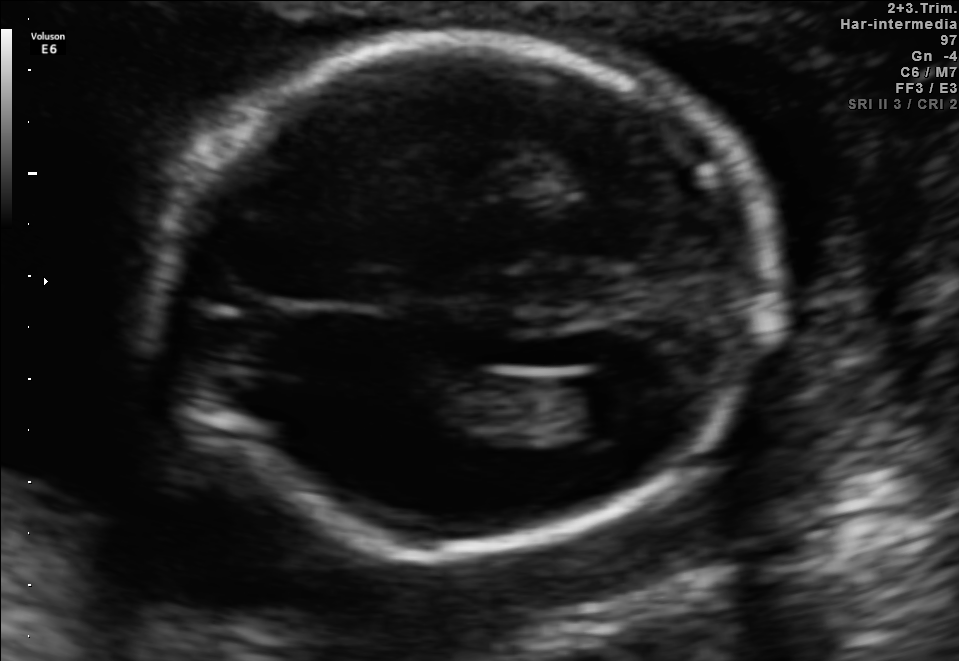
Fetal brain, trans-ventricular plane. Where is the lateral ventricle?

Lateral ventricle bounding box: [565,362,660,434]